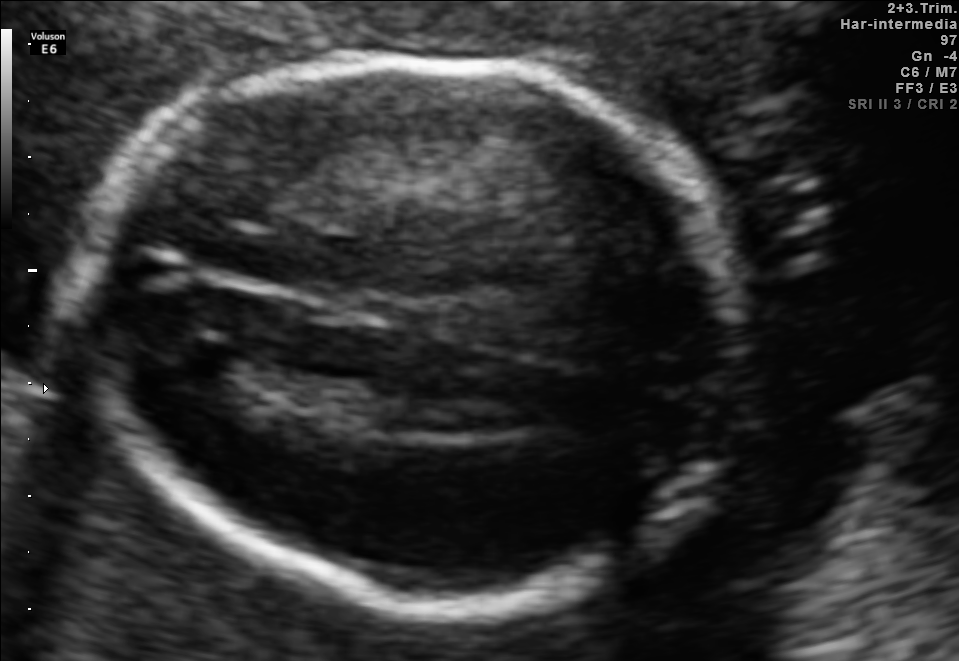
Fetal brain, trans-thalamic plane. Locate the fetal head and, if visible, the cavum septum pellucidum (CSP) and lateral ventricle (LV). Give bounding boxes as [x1,y1,x2,y2].

Head: [82,58,745,605]